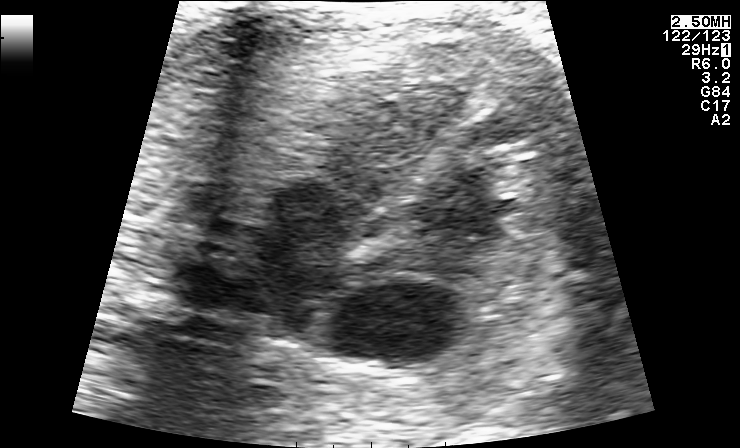
This is a 2D ultrasound frame. Does it show fetal abdomen, fetal brain, fetal femur, fetal thorax, maternal cervix, or other? If it's fetal brain and one of the three standard brain planes (trans-thalamic, trans-cerebellum, trans-ventricular), name which.

Fetal thorax